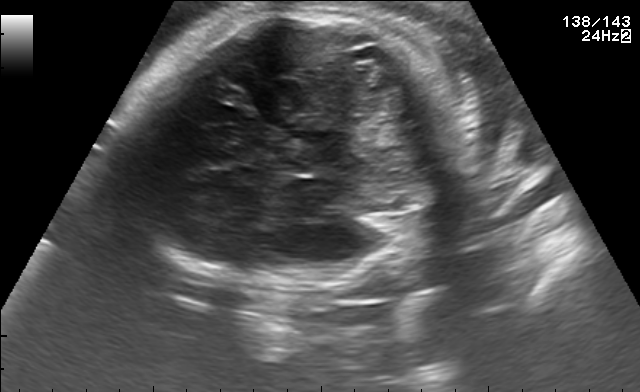
Fetal brain, trans-thalamic plane. Locate the fetal head and, if visible, the cavum septum pellucidum (CSP) and lateral ventricle (LV). Give bounding boxes as [x1,y1,x2,y2].

Head: [125,9,454,288]